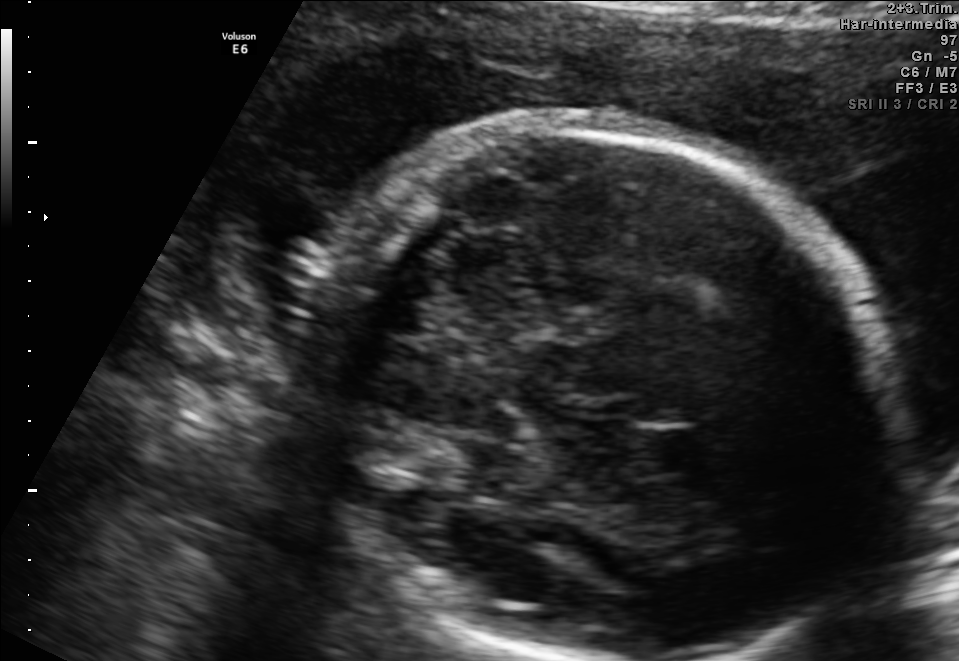
Fetal brain, trans-thalamic plane. Locate the fetal head.

Head: [304,120,891,657]